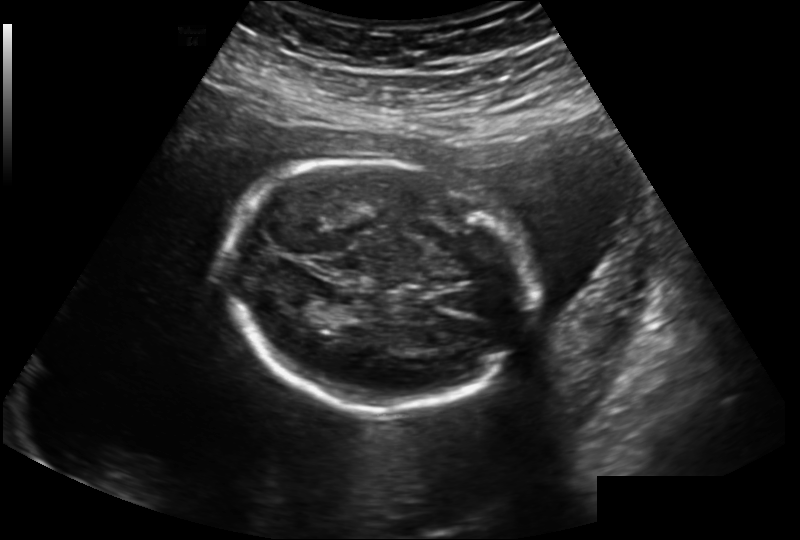
In this fetal head ultrasound, give the bounding box of the fetal head. Image width: 161.6 mm.

[223,160,531,409]